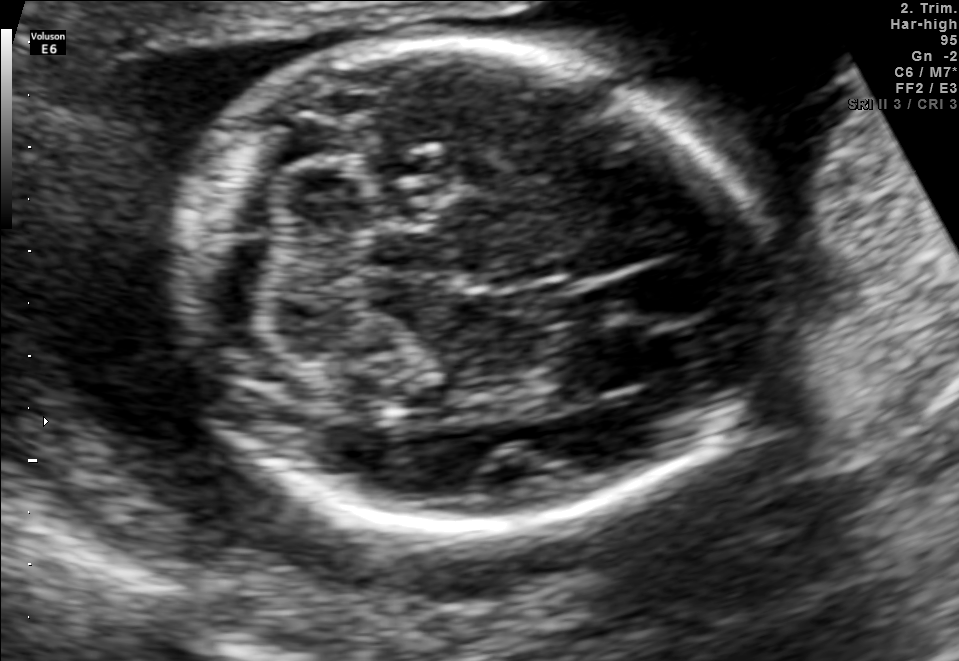
In this fetal brain, trans-cerebellum plane, give bounding boxes for the head outline, cavum septum pellucidum (CSP), and lateral ventricle (LV), where visible.

Head: [183,41,770,532]